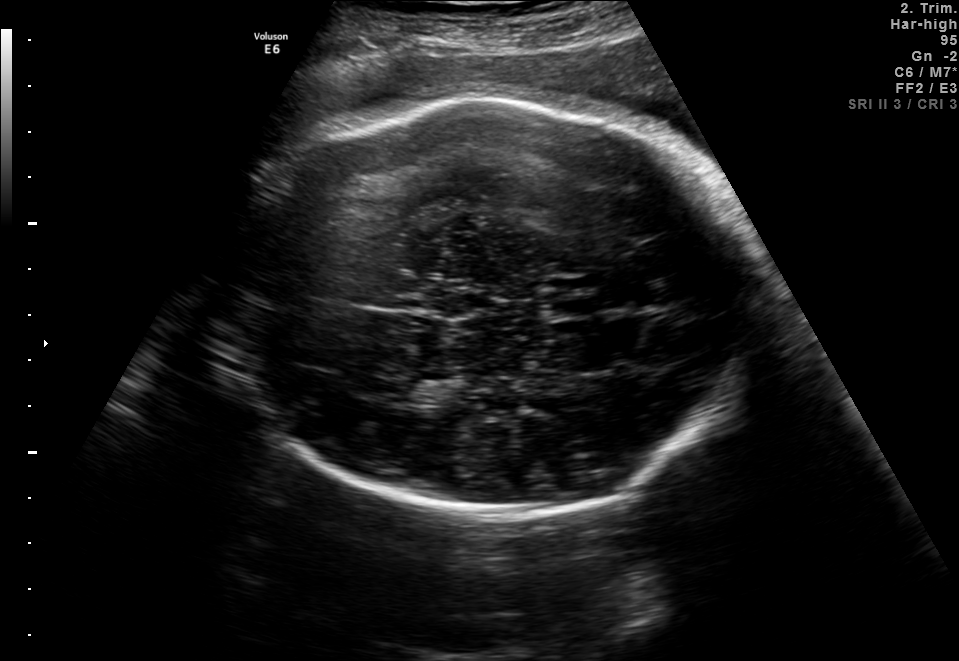
In this fetal brain, trans-thalamic plane, give bounding boxes for the head outline, cavum septum pellucidum (CSP), and lateral ventricle (LV), where visible.

Head: [214,99,757,514]
CSP: [545,292,599,323]